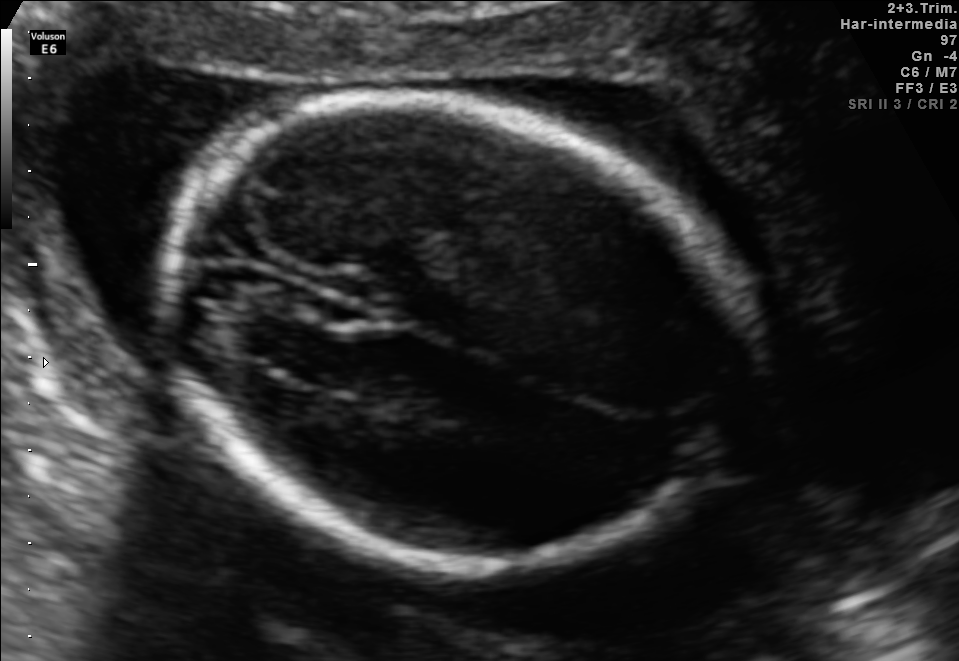
In this fetal brain, trans-thalamic plane, give bounding boxes for the head outline, cavum septum pellucidum (CSP), and lateral ventricle (LV), where visible.

Head: [157,103,754,562]